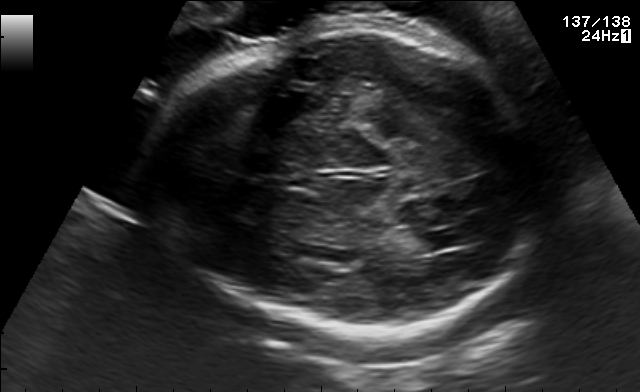
Which standard ultrasound plane is shown: fetal abdomen, fetal brain, fetal femur, fetal thorax, maternal cervix, or other? If it's fetal brain and one of the three standard brain planes (trans-thalamic, trans-cerebellum, trans-ventricular), name which.

Fetal brain (trans-thalamic plane)